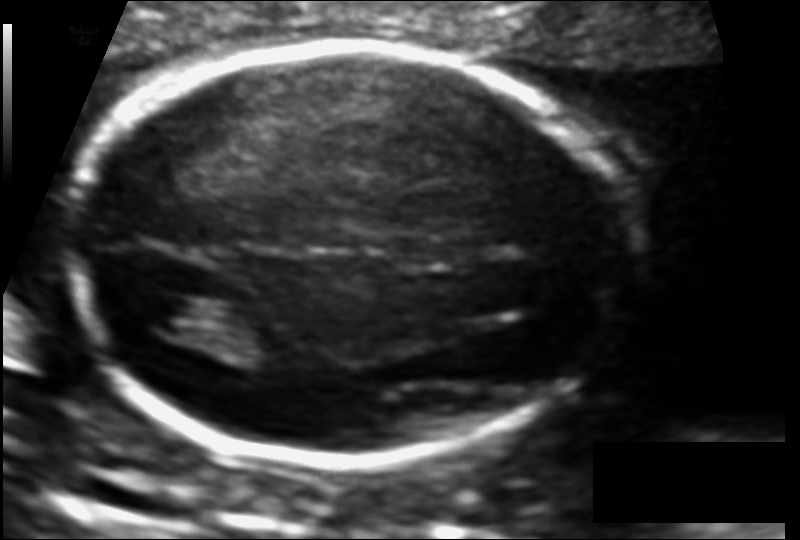
In this fetal head ultrasound, give the bounding box of the fetal head. Image width: 88.9 mm.

[73,47,611,466]